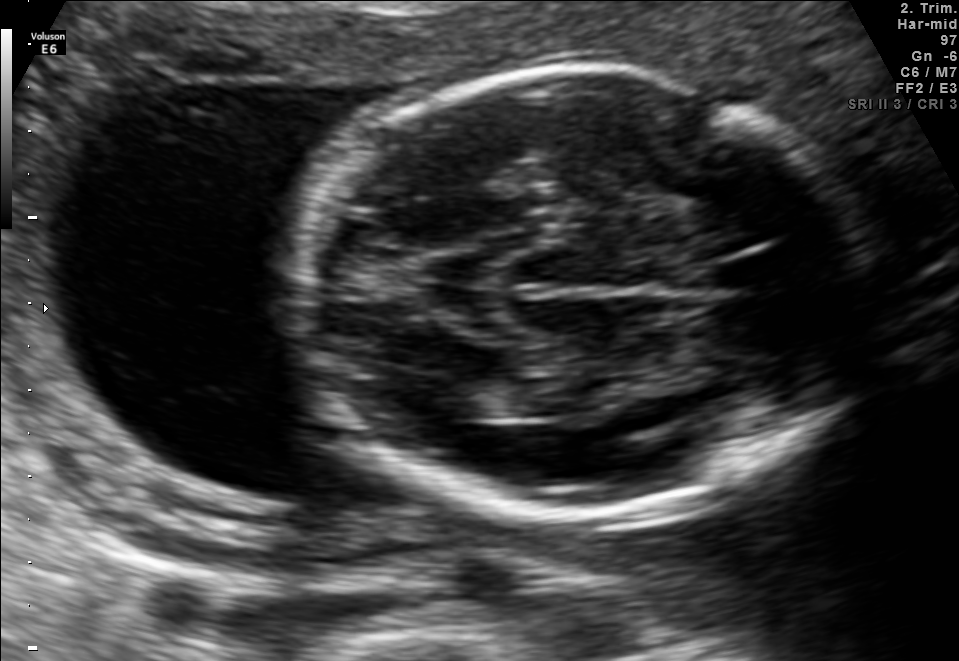
Classify this ultrasound image as one of these — fetal abdomen, fetal brain, fetal femur, fetal thorax, maternal cervix, or other. If it's fetal brain and one of the three standard brain planes (trans-thalamic, trans-cerebellum, trans-ventricular), name which.

Fetal brain (trans-thalamic plane)